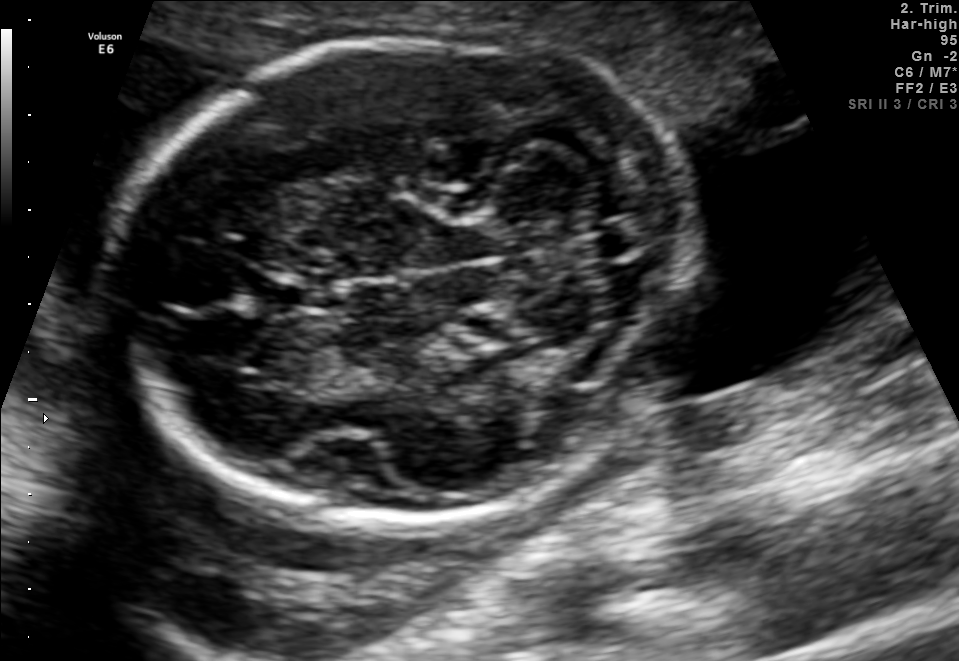
Fetal brain, trans-cerebellum plane. Where is the fetal head?

Head bounding box: [117,38,682,527]